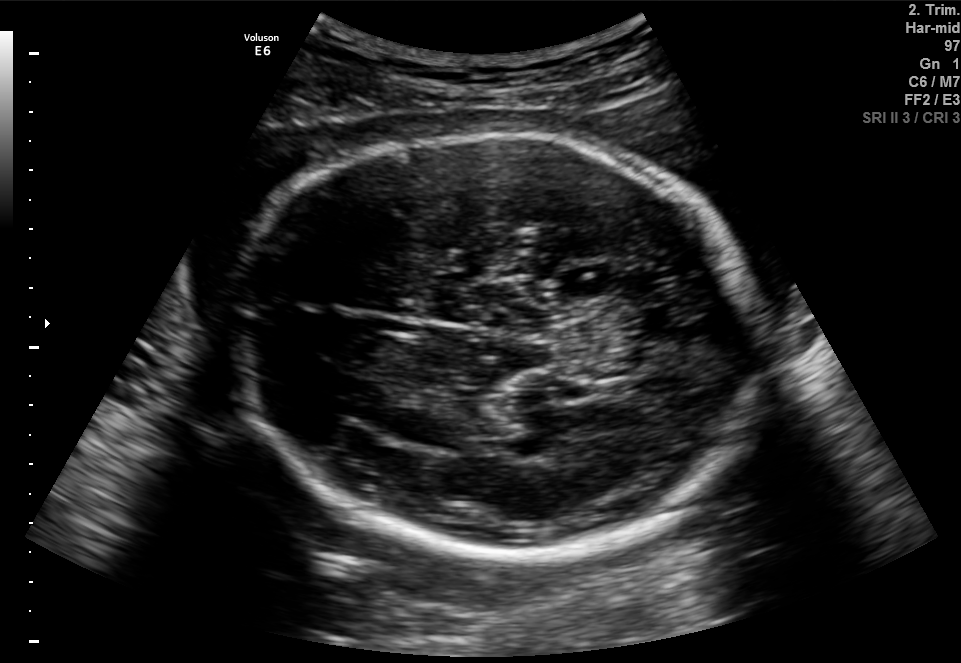
In this fetal brain, trans-thalamic plane, give bounding boxes for the head outline, cavum septum pellucidum (CSP), and lateral ventricle (LV), where visible.

Head: [229,132,756,557]